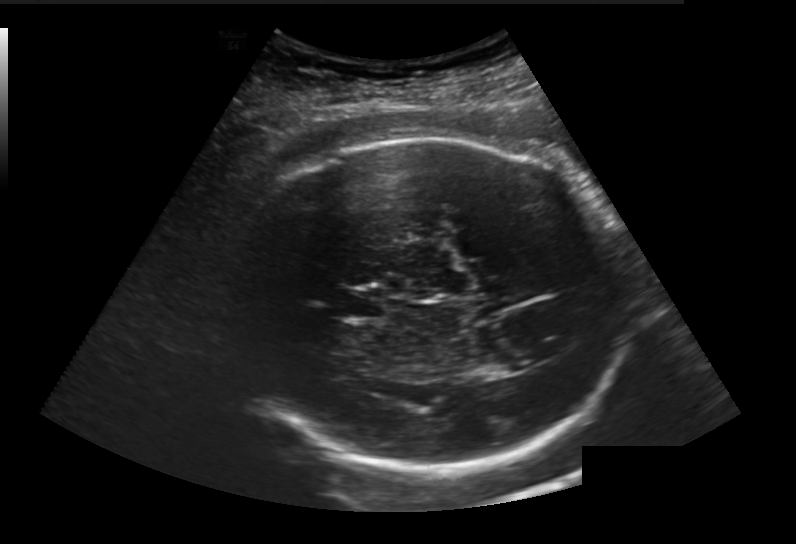
Fetal head ultrasound. Image width: 187.6 mm. Where is the fetal head?

Head bounding box: [231,137,630,472]